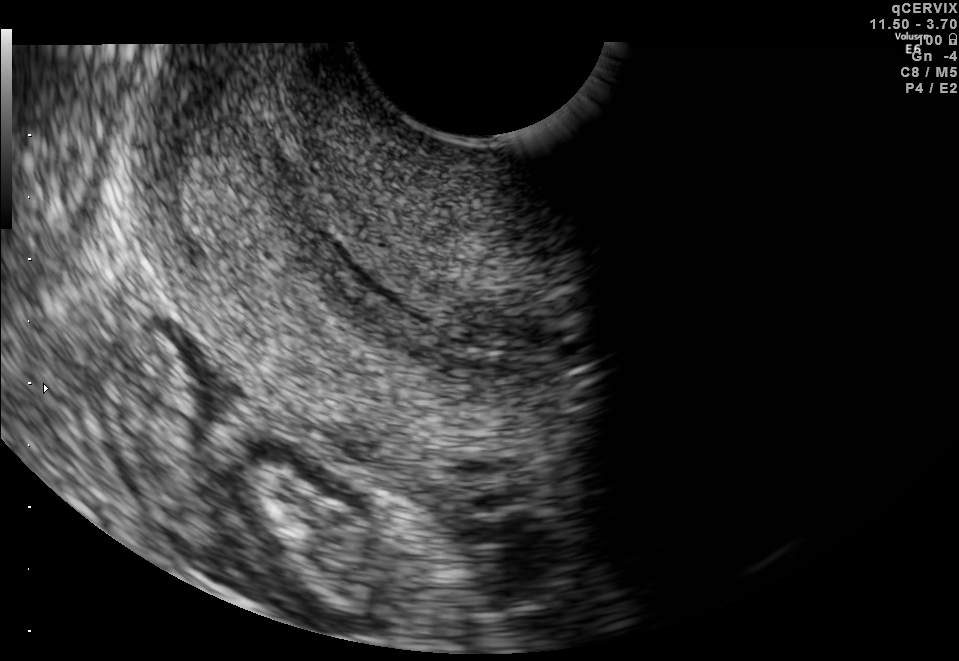
Identify the standard plane in this ultrasound image: fetal abdomen, fetal brain, fetal femur, fetal thorax, maternal cervix, or other. If it's fetal brain and one of the three standard brain planes (trans-thalamic, trans-cerebellum, trans-ventricular), name which.

Maternal cervix